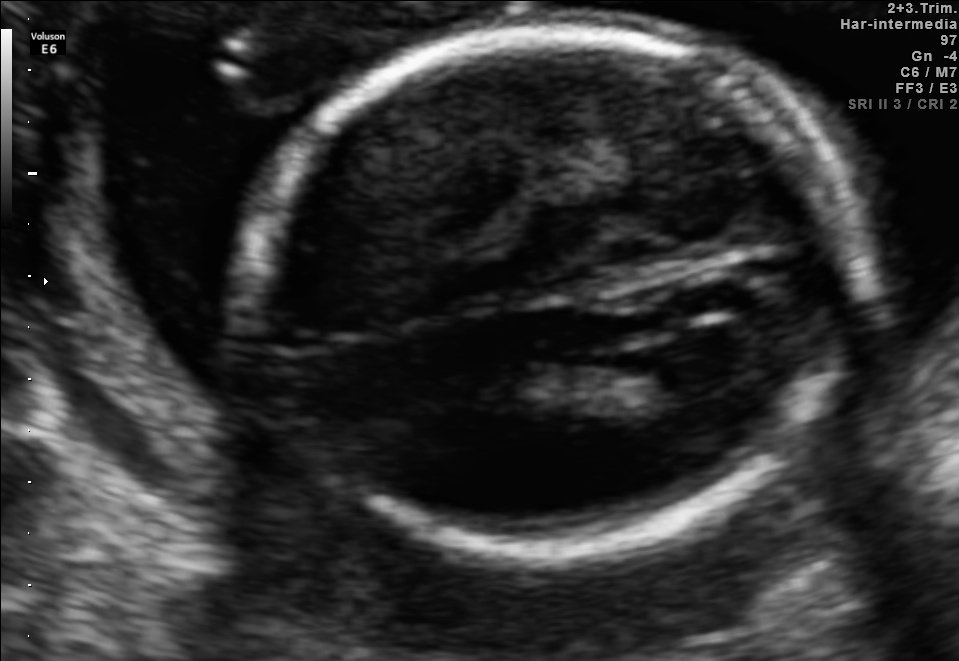
Fetal brain, trans-ventricular plane. Give [x1,y1,x2,y2] bounding boxes for each visible structure among: fetal head, CSP, LV.

Head: [222,20,869,563]